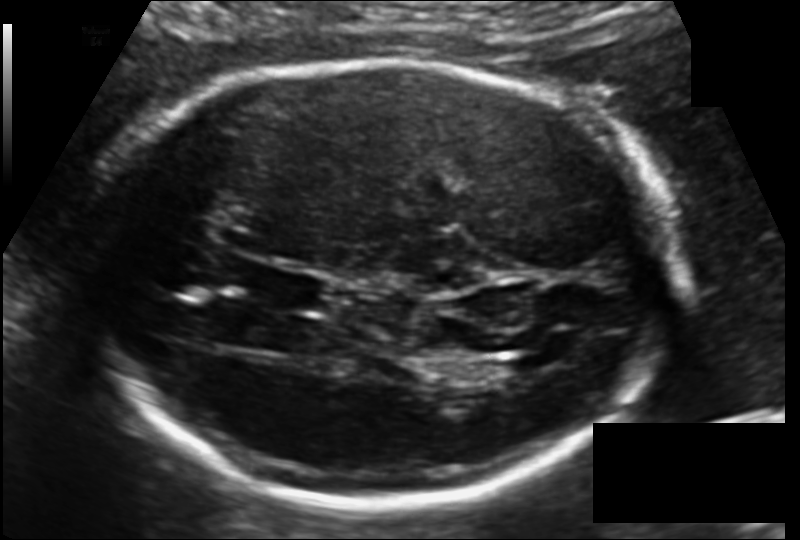
Fetal head ultrasound. Image width: 107.8 mm. Locate the fetal head.

Head: [84,59,674,511]